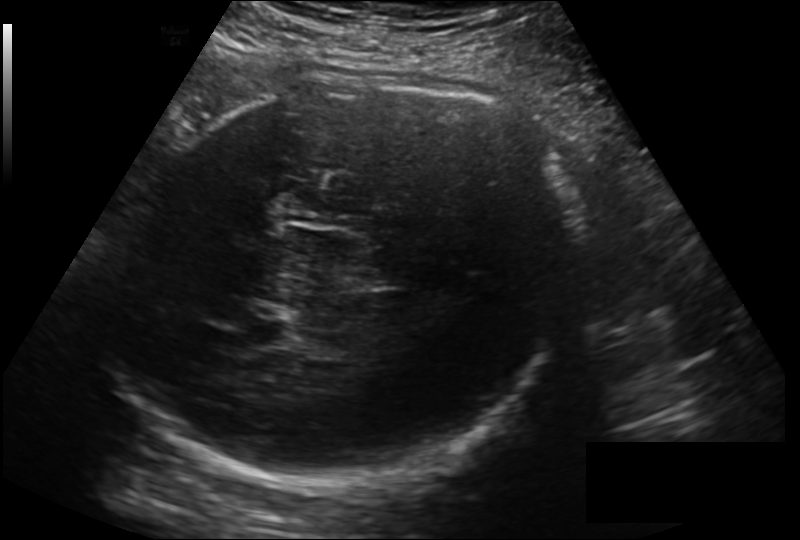
In this fetal head ultrasound, give bounding boxes for the head outline, cavum septum pellucidum (CSP), and lateral ventricle (LV), where visible. Image width: 168.5 mm.

Head: [118,74,576,485]